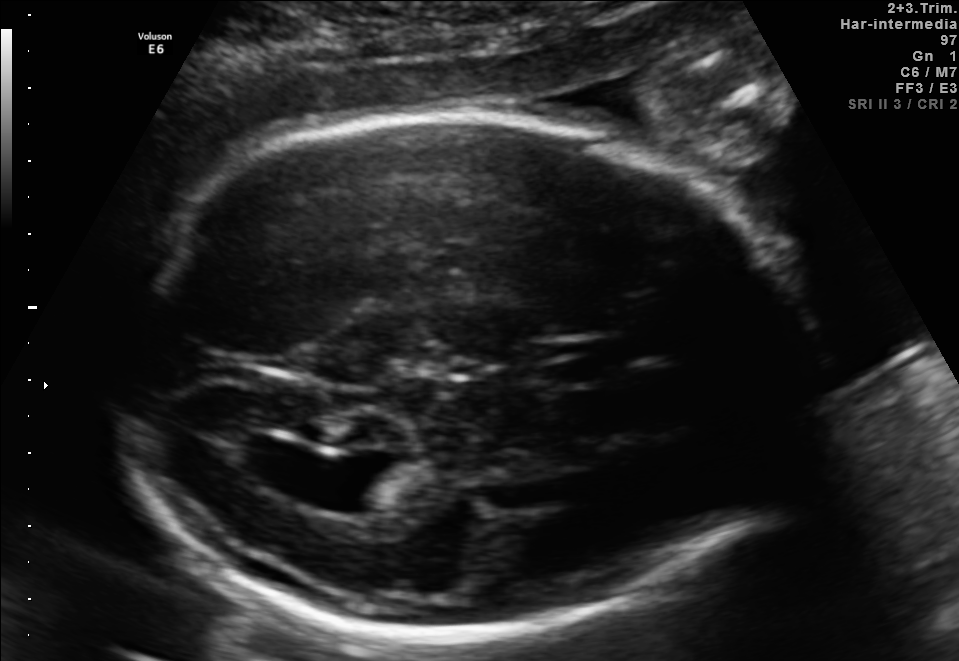
Fetal brain, trans-ventricular plane. Where is the lateral ventricle?

Lateral ventricle bounding box: [291,451,385,514]